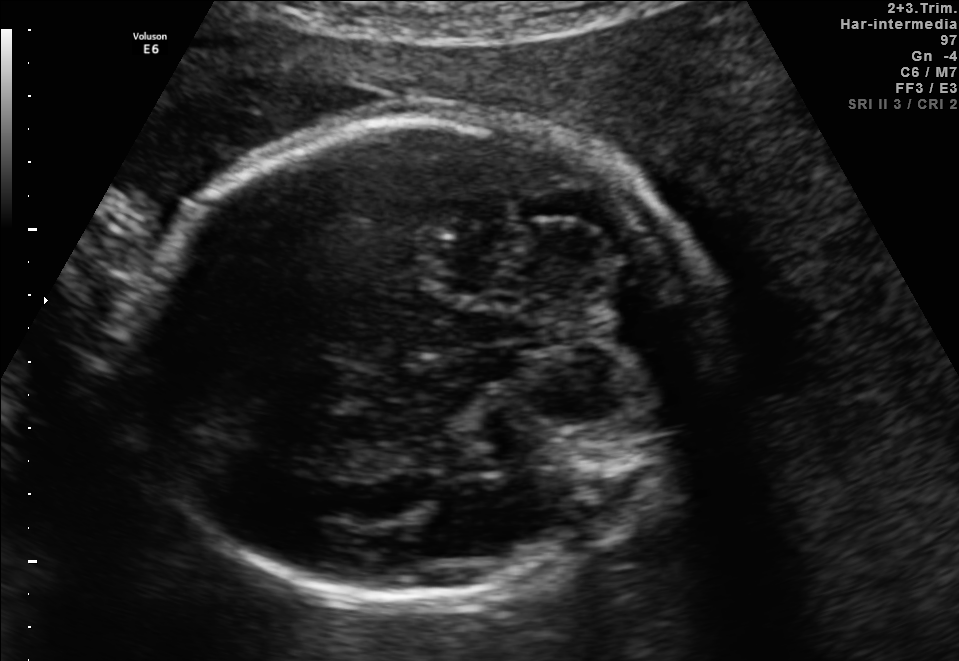
In this fetal brain, trans-cerebellum plane, give bounding boxes for the head outline, cavum septum pellucidum (CSP), and lateral ventricle (LV), where visible.

Head: [135,110,704,599]